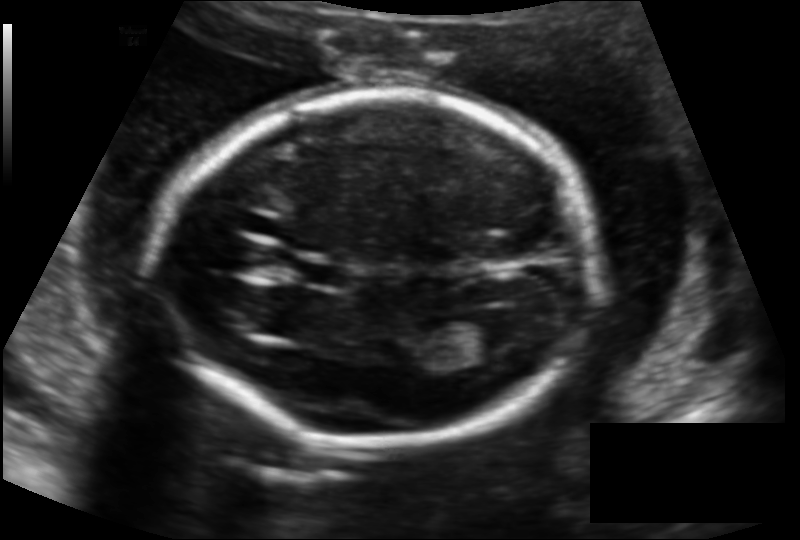
What is the fetal head circumference? Image width is 108.6 mm.

172.4 mm